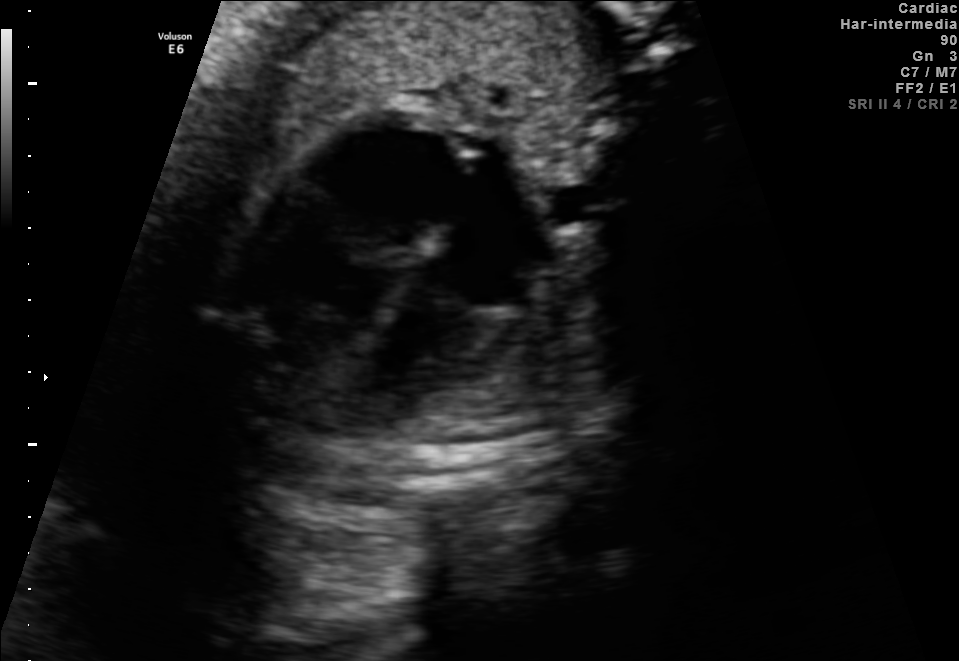
Which standard ultrasound plane is shown: fetal abdomen, fetal brain, fetal femur, fetal thorax, maternal cervix, or other? If it's fetal brain and one of the three standard brain planes (trans-thalamic, trans-cerebellum, trans-ventricular), name which.

Fetal thorax